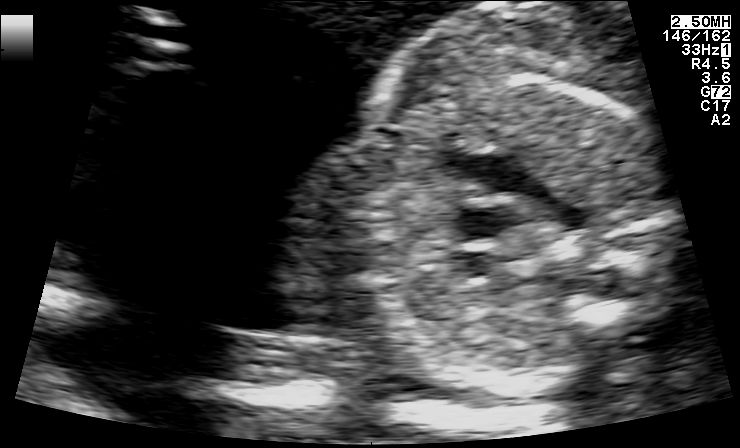
Classify this ultrasound image as one of these — fetal abdomen, fetal brain, fetal femur, fetal thorax, maternal cervix, or other. If it's fetal brain and one of the three standard brain planes (trans-thalamic, trans-cerebellum, trans-ventricular), name which.

Other